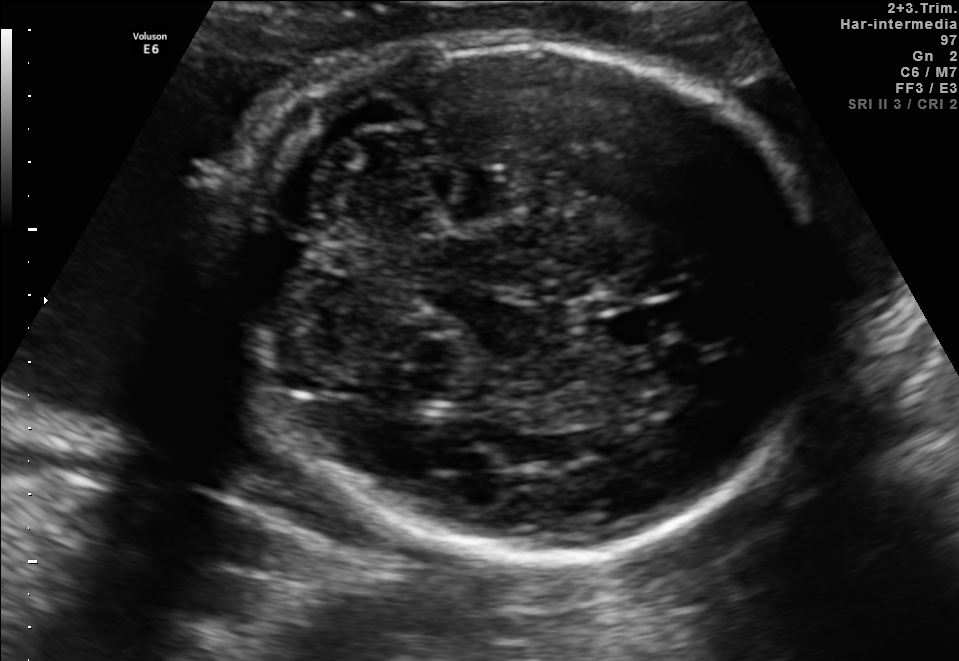
Fetal brain, trans-cerebellum plane. Where is the fetal head?

Head bounding box: [216,39,817,554]